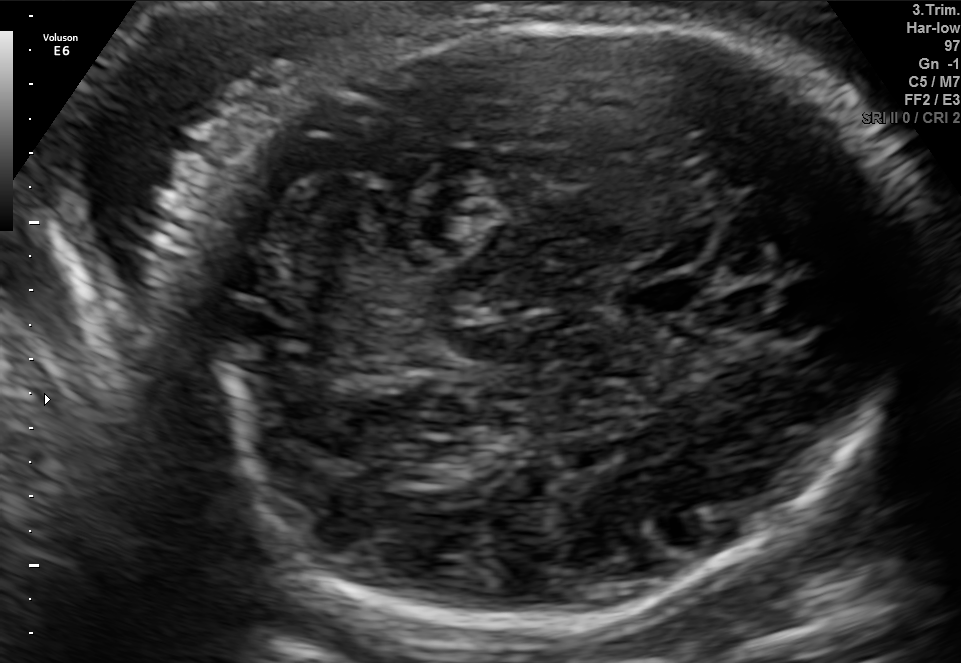
Fetal brain, trans-cerebellum plane. Where is the fetal head?

Head bounding box: [201,18,918,623]